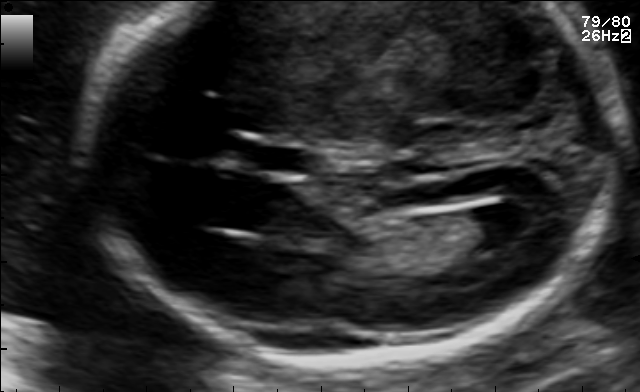
Fetal brain, trans-ventricular plane. Give [x1,y1,x2,y2] bounding boxes for each visible structure among: CSP, LV.

CSP: [251,144,311,174]
Lateral ventricle: [454,196,540,254]